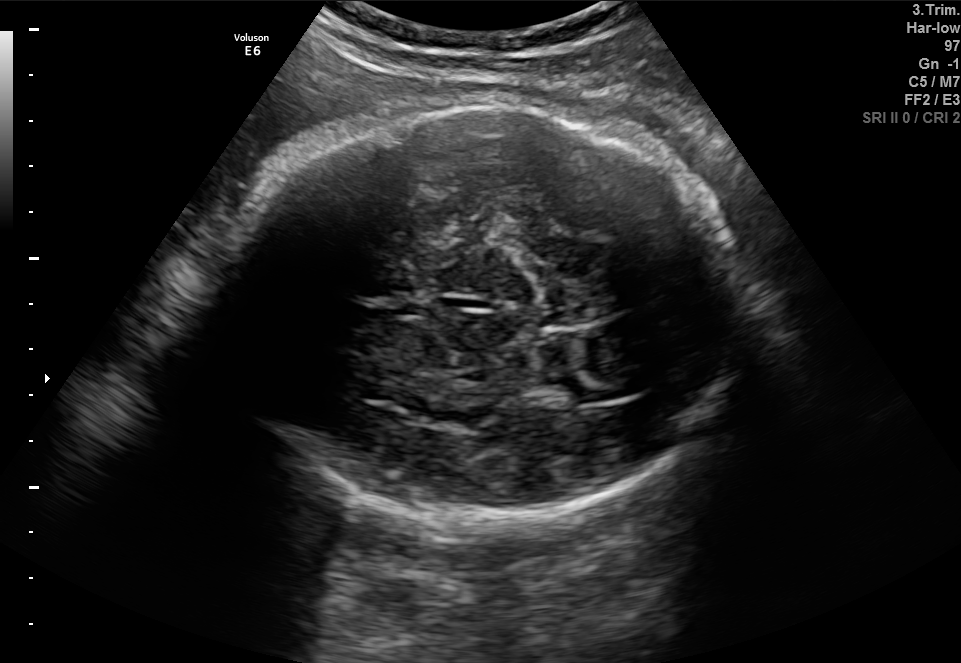
Fetal brain, trans-thalamic plane. Locate the fetal head.

Head: [213,94,744,531]